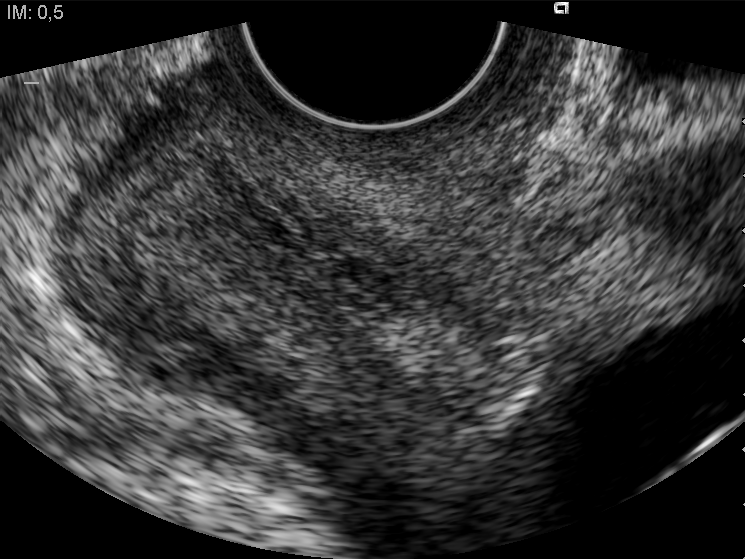
Classify this ultrasound image as one of these — fetal abdomen, fetal brain, fetal femur, fetal thorax, maternal cervix, or other. If it's fetal brain and one of the three standard brain planes (trans-thalamic, trans-cerebellum, trans-ventricular), name which.

Maternal cervix